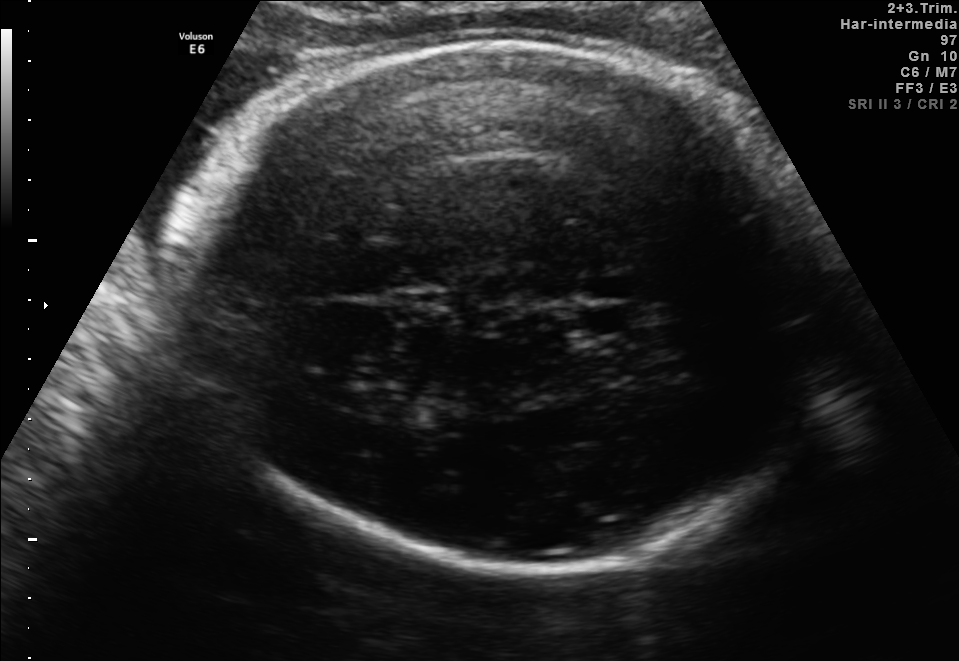
Fetal brain, trans-thalamic plane. Locate the fetal head and, if visible, the cavum septum pellucidum (CSP) and lateral ventricle (LV). Give bounding boxes as [x1,y1,x2,y2].

Head: [197,38,836,569]
CSP: [580,304,629,337]